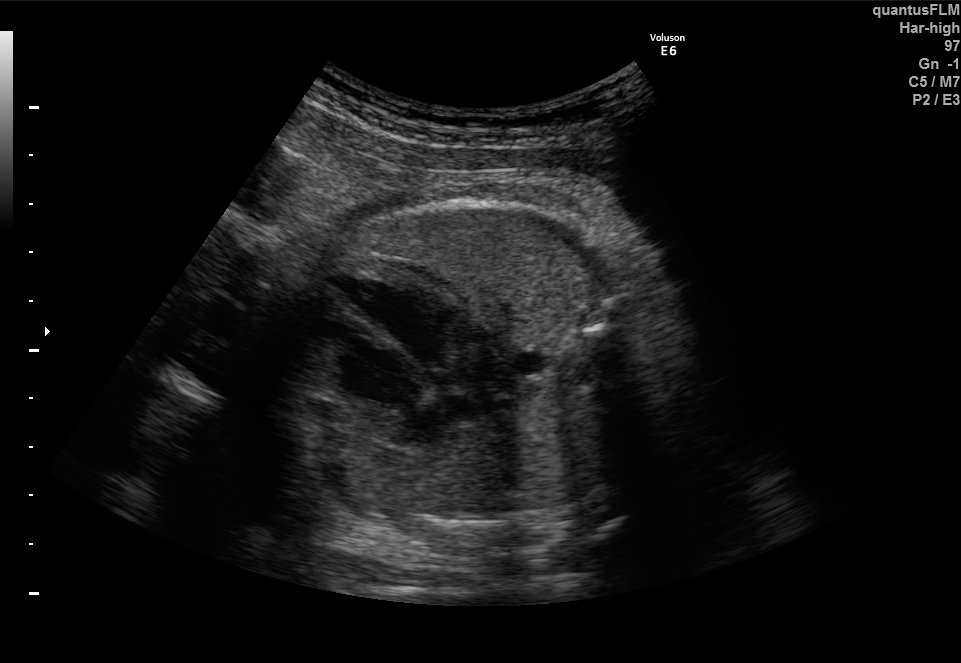
Classify this ultrasound image as one of these — fetal abdomen, fetal brain, fetal femur, fetal thorax, maternal cervix, or other. If it's fetal brain and one of the three standard brain planes (trans-thalamic, trans-cerebellum, trans-ventricular), name which.

Fetal thorax